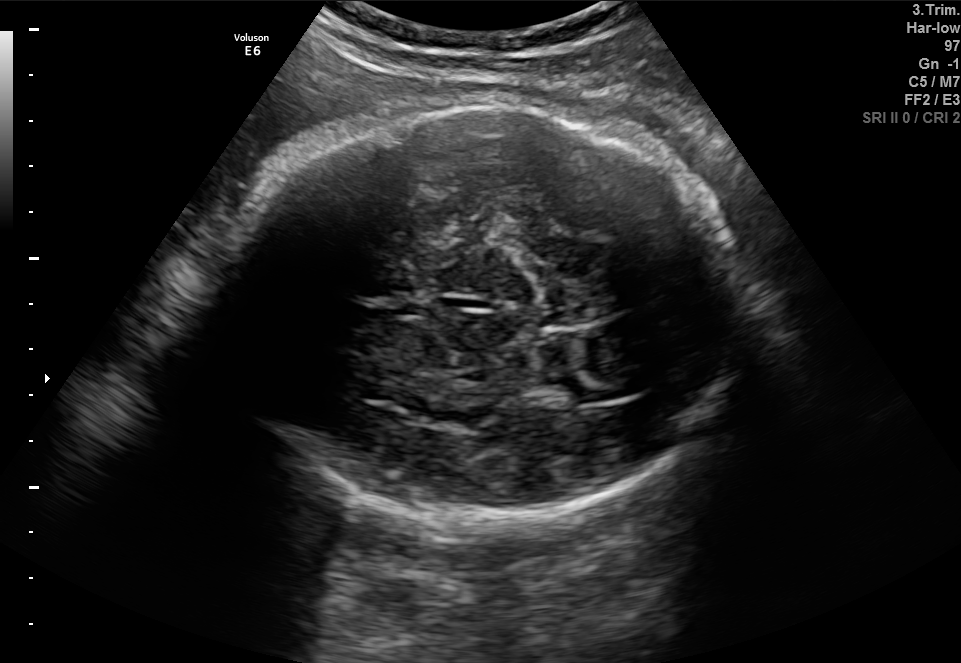
Fetal brain, trans-thalamic plane. Locate the fetal head and, if visible, the cavum septum pellucidum (CSP) and lateral ventricle (LV). Give bounding boxes as [x1,y1,x2,y2].

Head: [213,94,744,531]